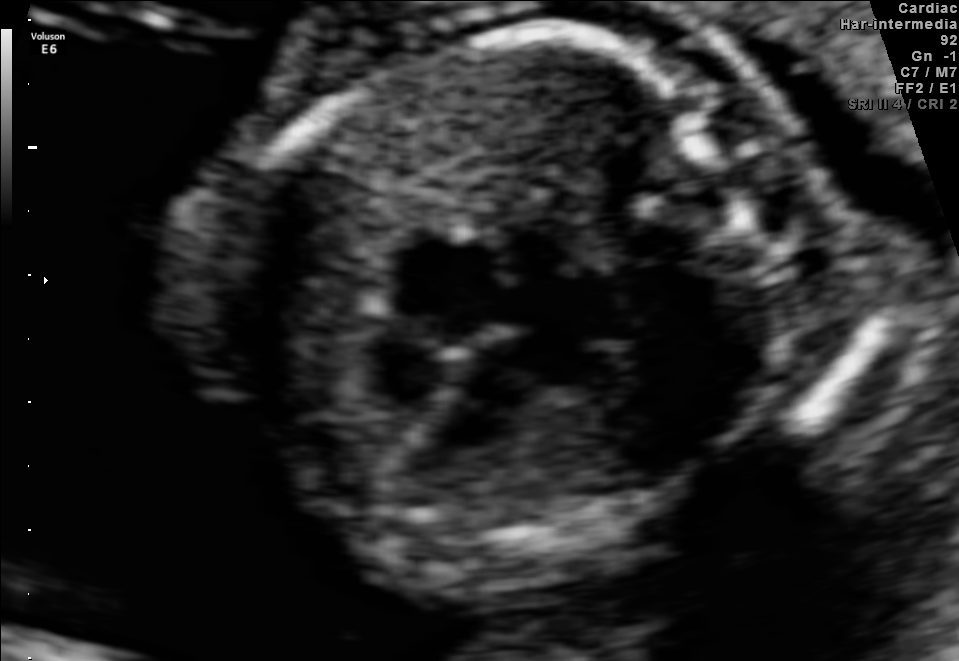
This is a 2D ultrasound frame. Does it show fetal abdomen, fetal brain, fetal femur, fetal thorax, maternal cervix, or other? If it's fetal brain and one of the three standard brain planes (trans-thalamic, trans-cerebellum, trans-ventricular), name which.

Fetal thorax